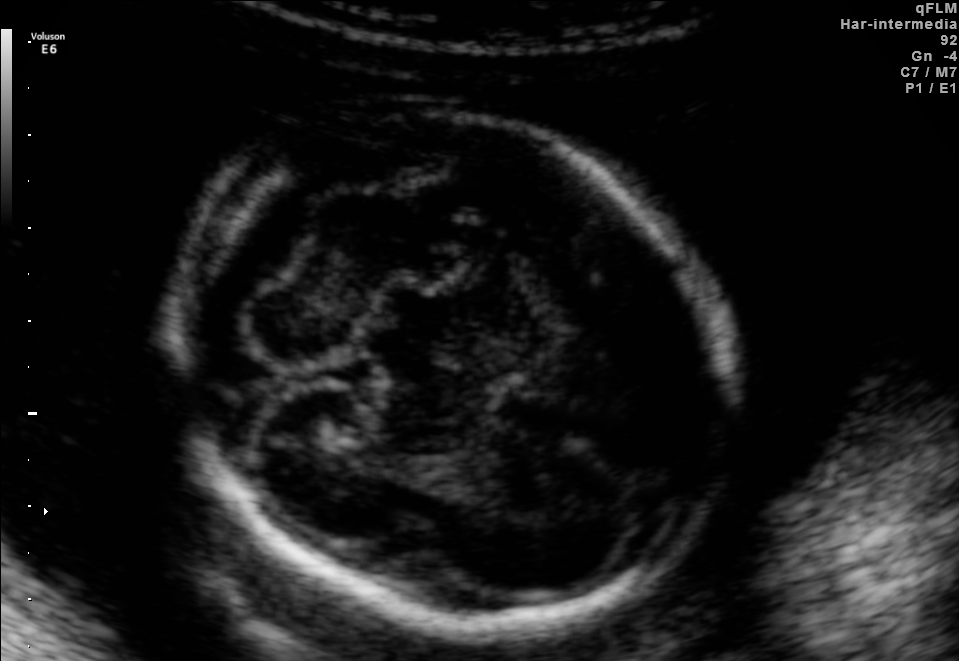
Fetal brain, trans-cerebellum plane. Locate the fetal head.

Head: [181,101,726,624]